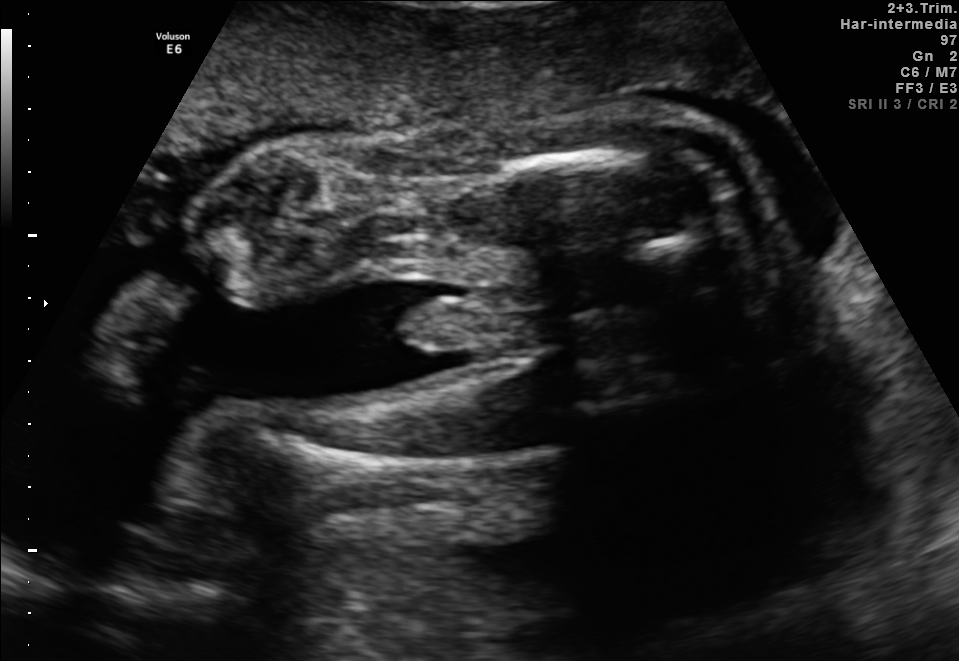
Classify this ultrasound image as one of these — fetal abdomen, fetal brain, fetal femur, fetal thorax, maternal cervix, or other. If it's fetal brain and one of the three standard brain planes (trans-thalamic, trans-cerebellum, trans-ventricular), name which.

Fetal femur